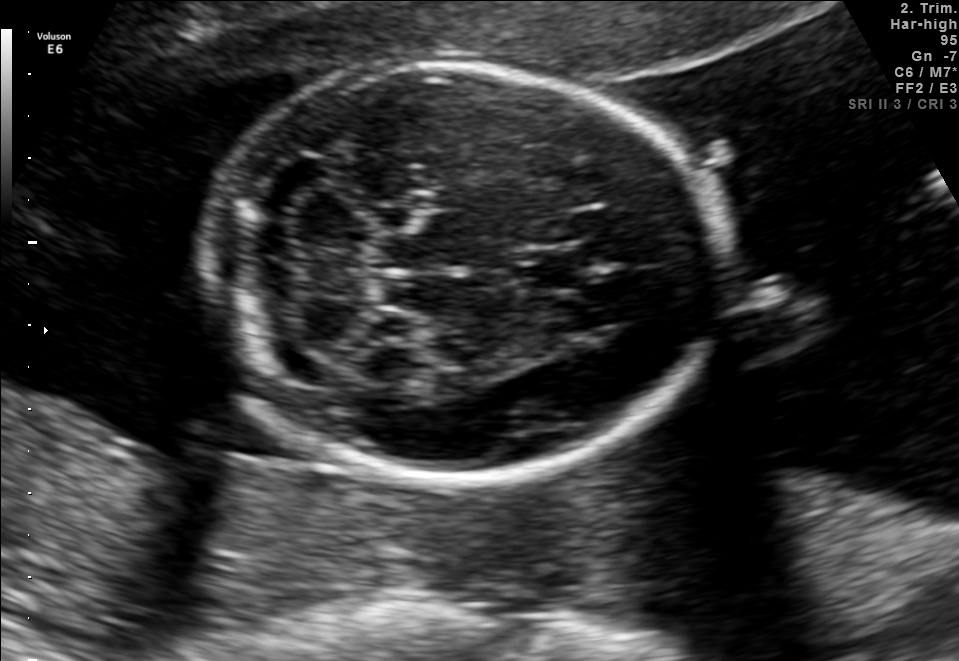
Fetal brain, trans-cerebellum plane. Locate the fetal head.

Head: [207,68,724,481]